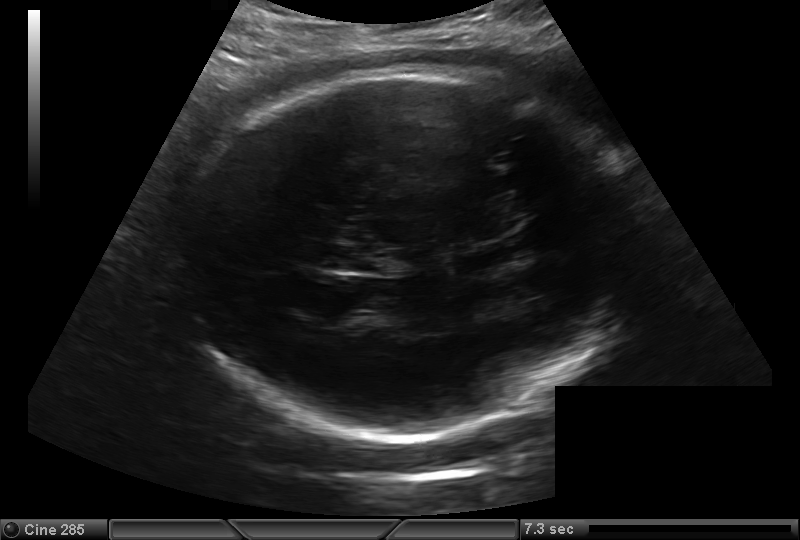
What is the fetal head circumference? Image width is 173.2 mm.

288.9 mm